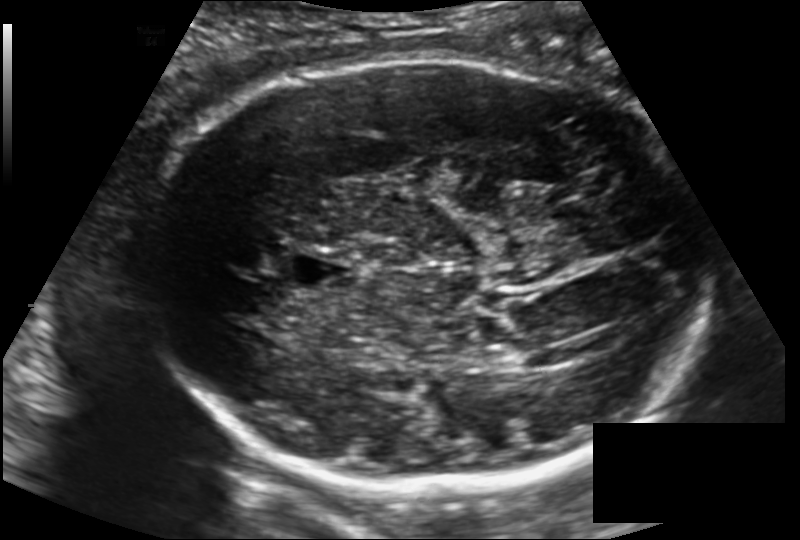
What is the fetal head circumference? Image width is 136.5 mm.

272.1 mm